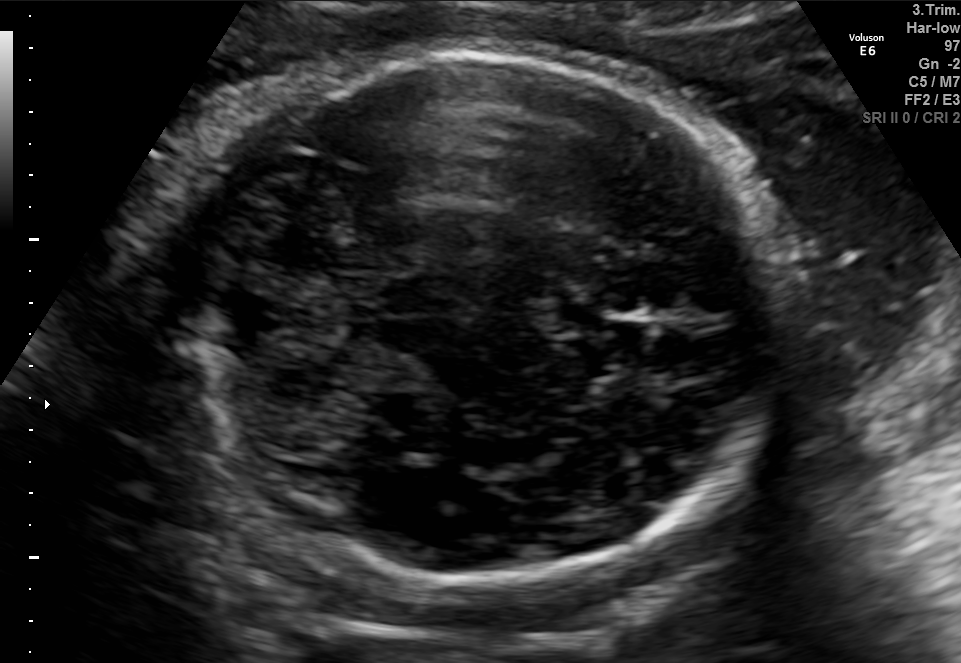
Classify this ultrasound image as one of these — fetal abdomen, fetal brain, fetal femur, fetal thorax, maternal cervix, or other. If it's fetal brain and one of the three standard brain planes (trans-thalamic, trans-cerebellum, trans-ventricular), name which.

Fetal brain (trans-cerebellum plane)